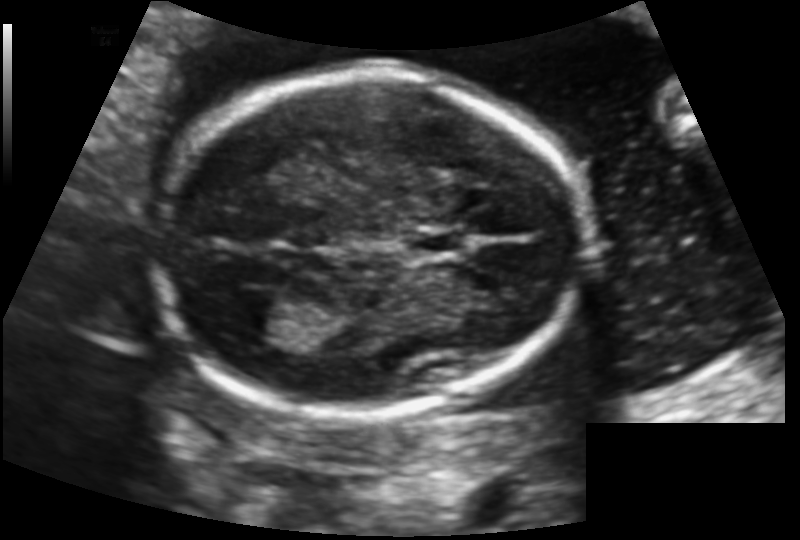
From this fetal ultrasound, estimate the head circumference (image width 103.6 mm).

Head circumference: 163.3 mm.